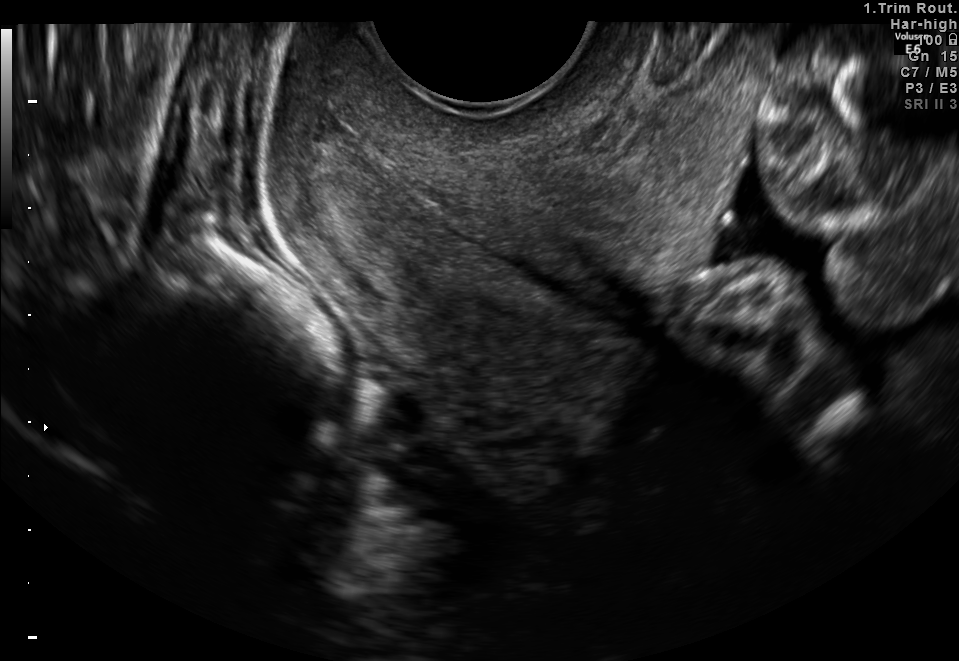
This is a 2D ultrasound frame. Does it show fetal abdomen, fetal brain, fetal femur, fetal thorax, maternal cervix, or other? If it's fetal brain and one of the three standard brain planes (trans-thalamic, trans-cerebellum, trans-ventricular), name which.

Maternal cervix